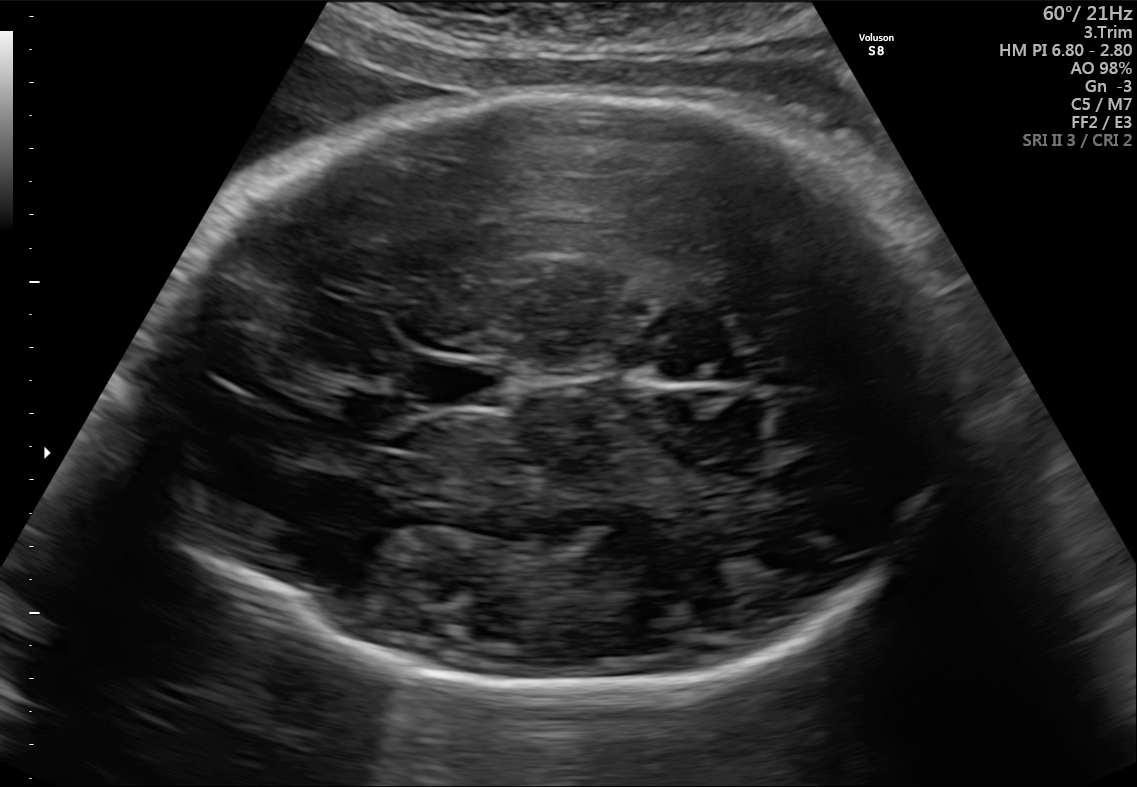
Fetal brain, trans-thalamic plane. Locate the cavum septum pellucidum.

CSP: [424,359,500,410]